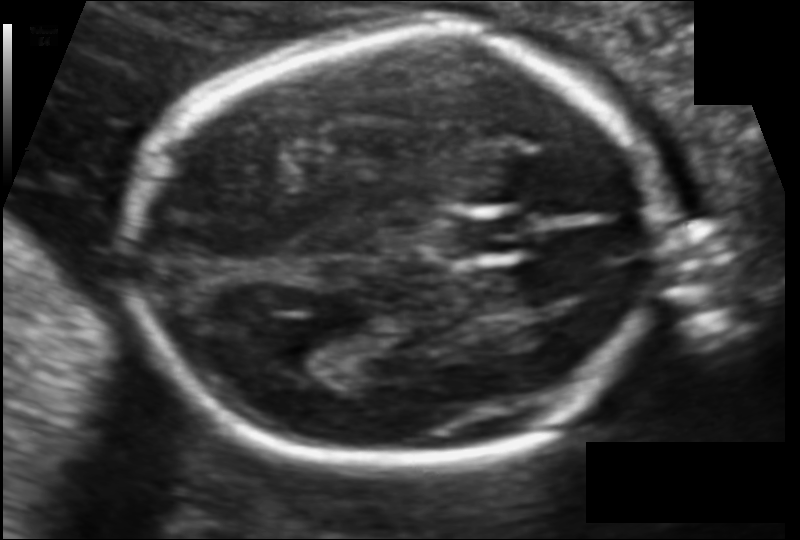
Fetal head ultrasound. Image width: 84.9 mm. Give [x1,y1,x2,y2] bounding boxes for each visible structure among: fetal head, CSP, LV.

Head: [132,37,670,467]
CSP: [451,212,527,260]
Lateral ventricle: [266,319,349,367]